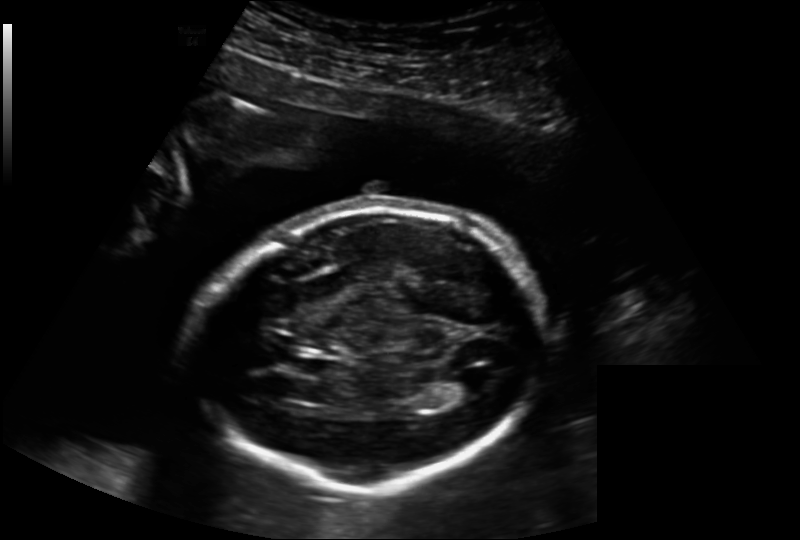
Fetal head ultrasound. Image width: 161.7 mm. Give [x1,y1,x2,y2] bounding boxes for each visible structure among: fetal head, CSP, LV.

Head: [194,208,543,486]
CSP: [286,351,333,380]
Lateral ventricle: [445,367,490,404]